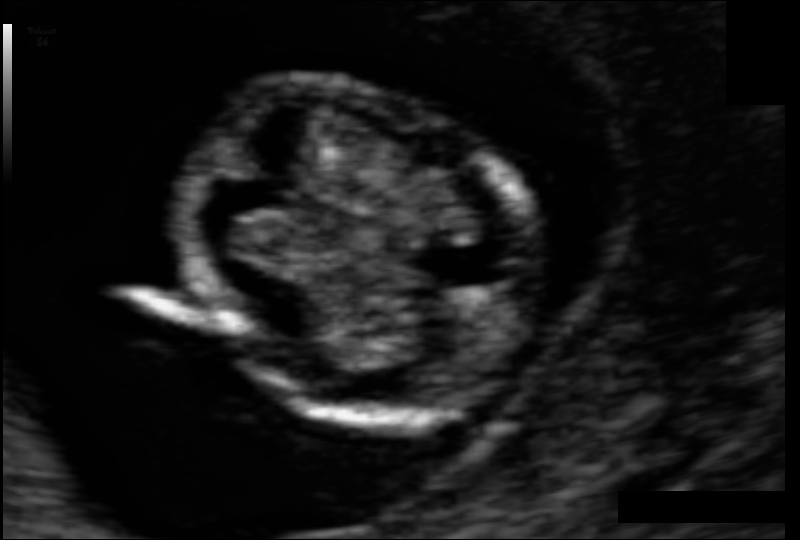
Estimate the fetal head circumference from this 2D ultrasound. Image width: 47.3 mm.

Head circumference: 67.5 mm.